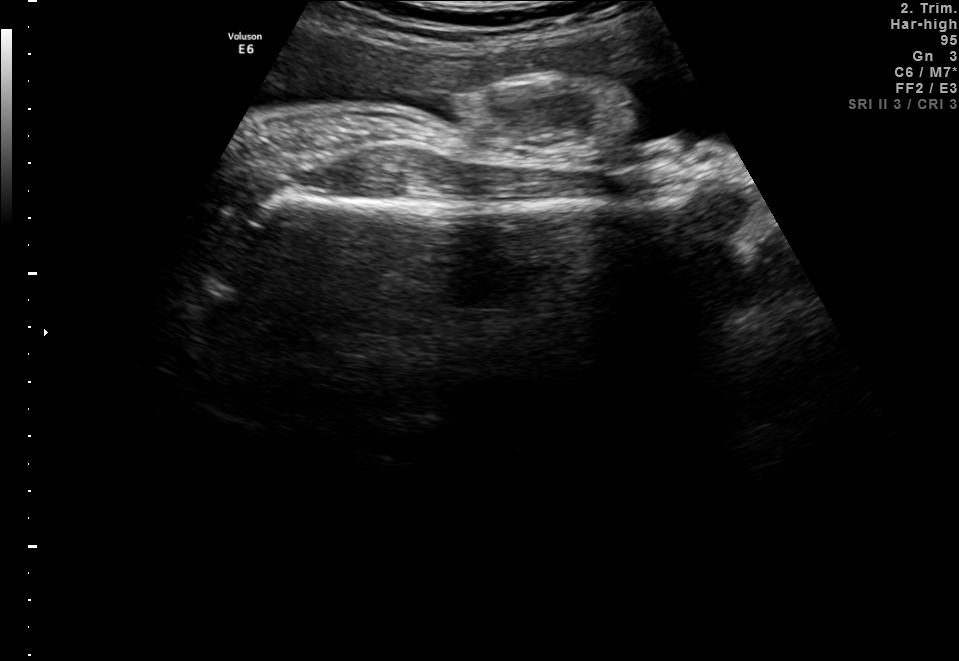
This is a 2D ultrasound frame. Does it show fetal abdomen, fetal brain, fetal femur, fetal thorax, maternal cervix, or other? If it's fetal brain and one of the three standard brain planes (trans-thalamic, trans-cerebellum, trans-ventricular), name which.

Fetal femur